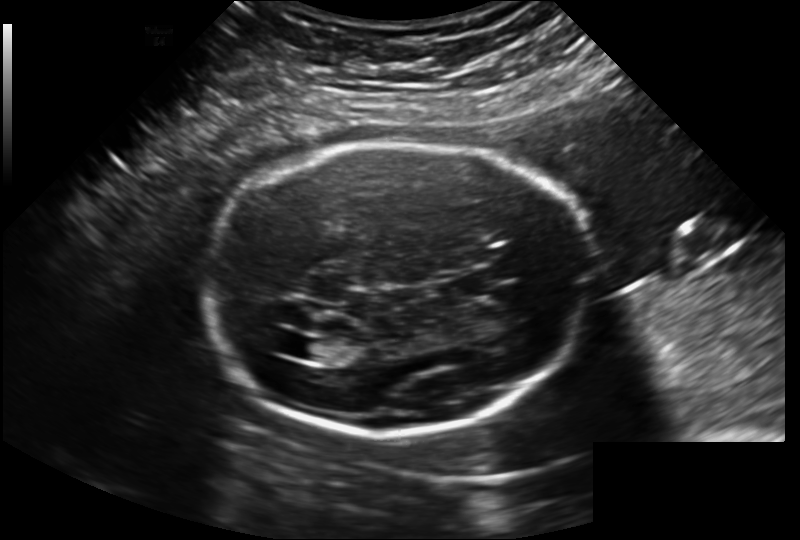
Fetal head ultrasound. Image width: 161.6 mm. Give [x1,y1,x2,y2] bounding boxes for each visible structure among: fetal head, CSP, LV.

Head: [205,141,585,433]
CSP: [435,269,491,308]
Lateral ventricle: [285,333,327,363]